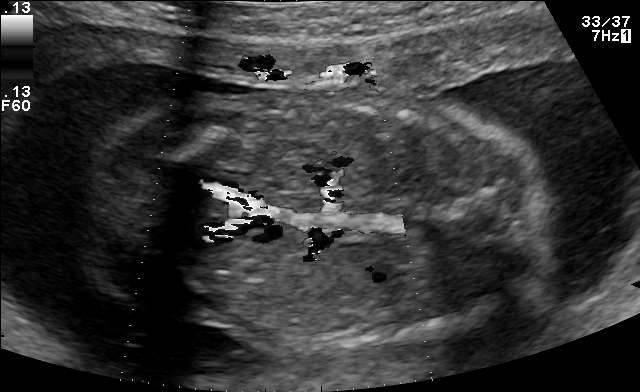
Identify the standard plane in this ultrasound image: fetal abdomen, fetal brain, fetal femur, fetal thorax, maternal cervix, or other. If it's fetal brain and one of the three standard brain planes (trans-thalamic, trans-cerebellum, trans-ventricular), name which.

Other